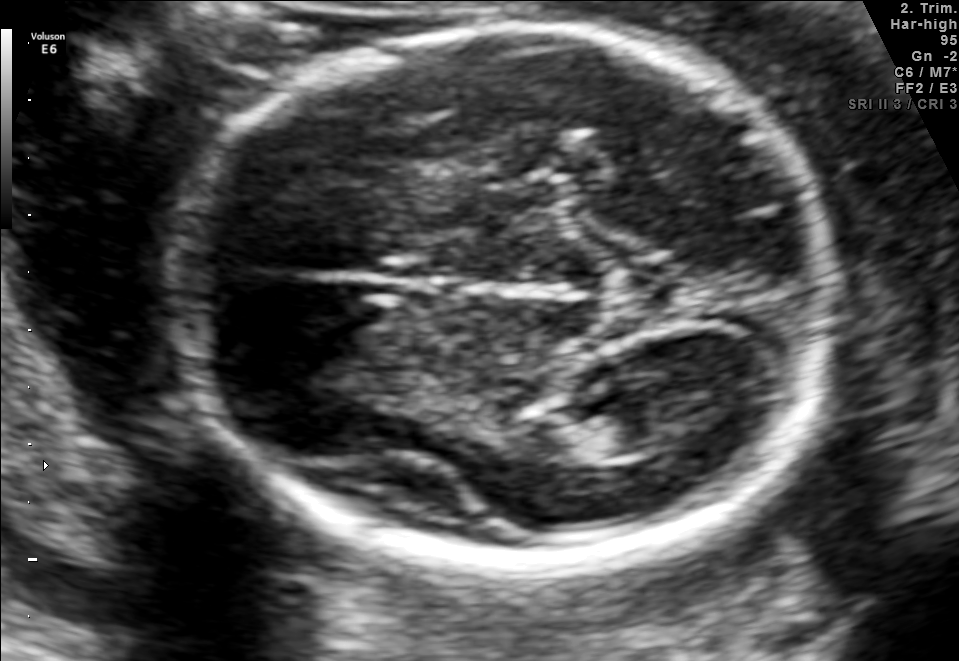
Fetal brain, trans-thalamic plane. Where is the fetal head?

Head bounding box: [169,28,834,563]